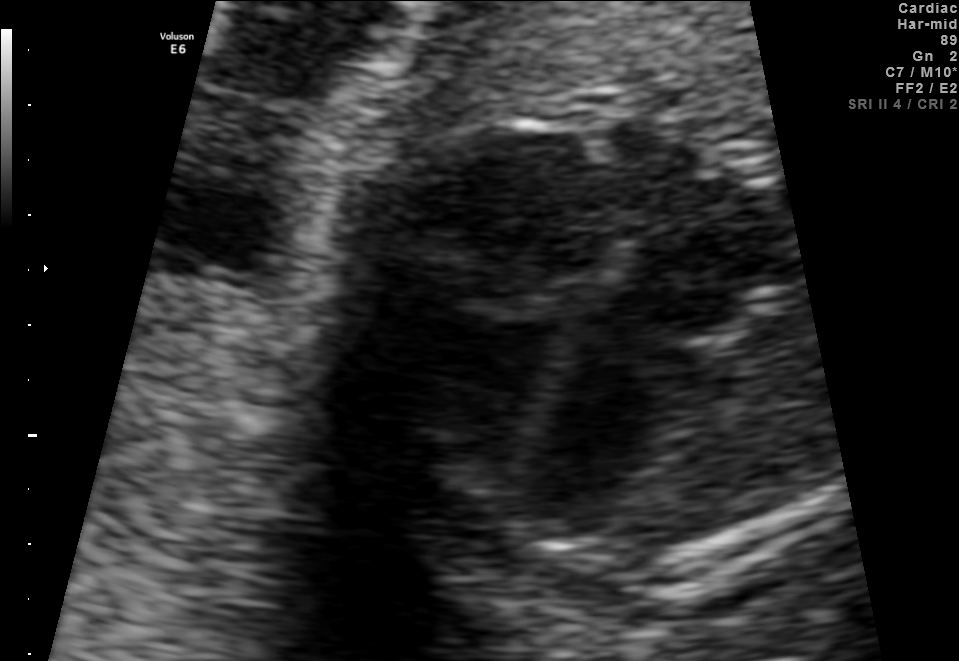
This is a 2D ultrasound frame. Does it show fetal abdomen, fetal brain, fetal femur, fetal thorax, maternal cervix, or other? If it's fetal brain and one of the three standard brain planes (trans-thalamic, trans-cerebellum, trans-ventricular), name which.

Fetal thorax